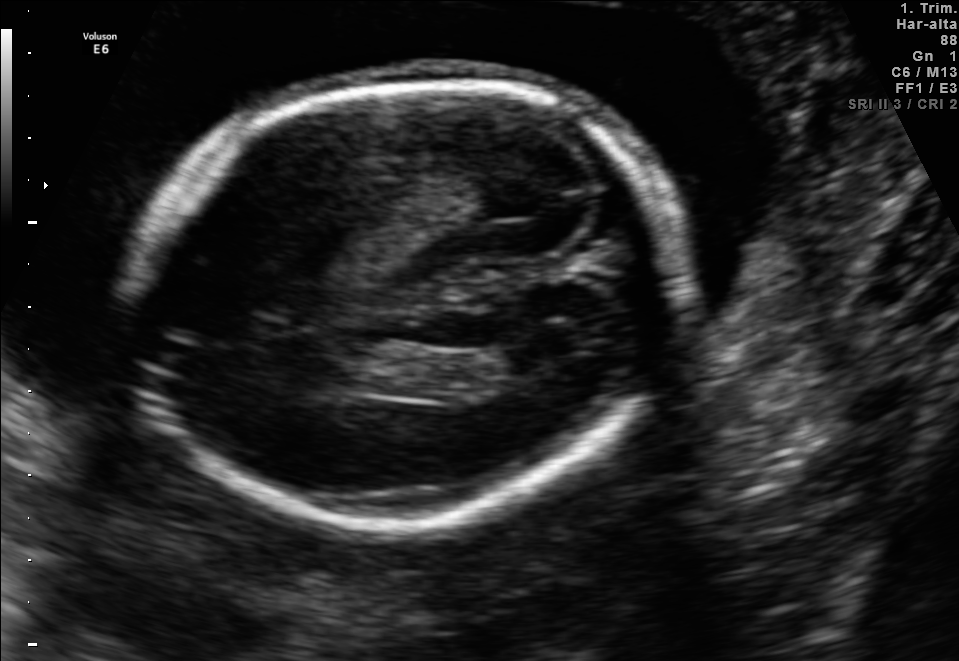
Fetal brain, trans-ventricular plane. Locate the fetal head.

Head: [121,73,702,532]